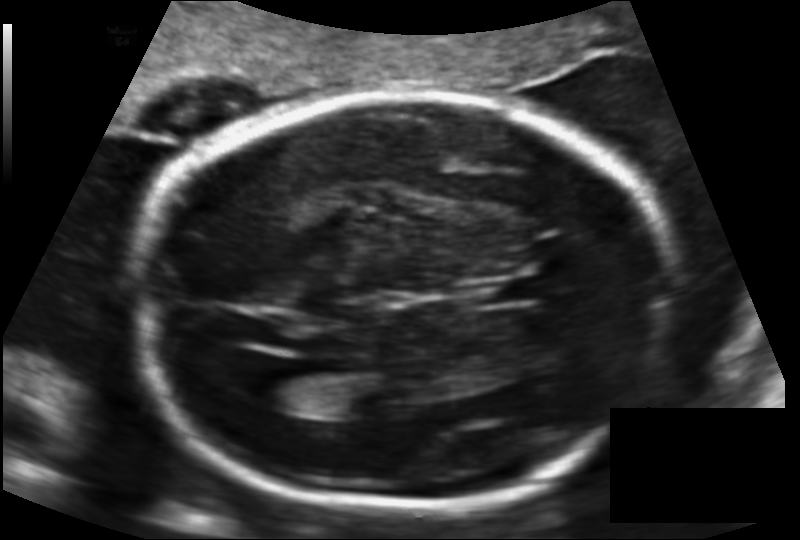
Fetal head ultrasound. Image width: 113.0 mm. Where is the cavum septum pellucidum?

CSP bounding box: [468,275,538,308]